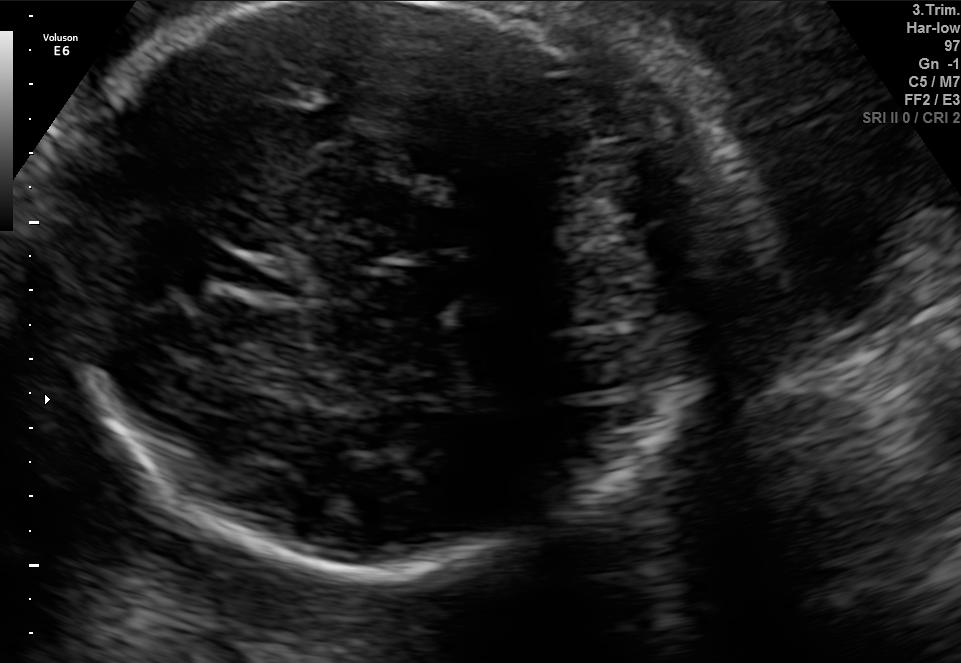
Fetal brain, trans-cerebellum plane. Locate the fetal head and, if visible, the cavum septum pellucidum (CSP) and lateral ventricle (LV). Give bounding boxes as [x1,y1,x2,y2].

Head: [57,4,687,567]